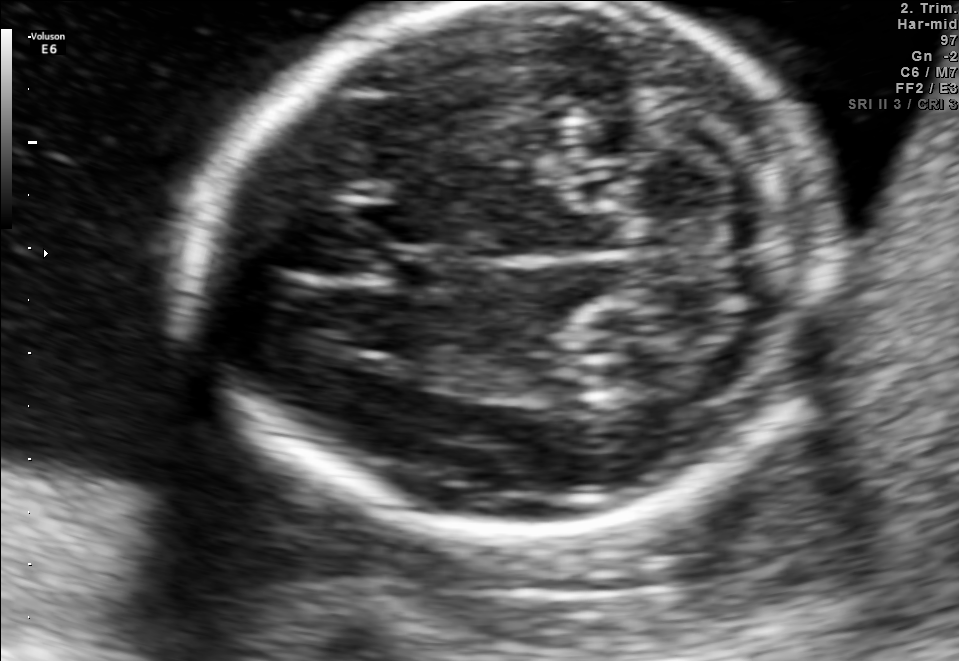
Fetal brain, trans-cerebellum plane. Locate the fetal head.

Head: [188,4,841,537]